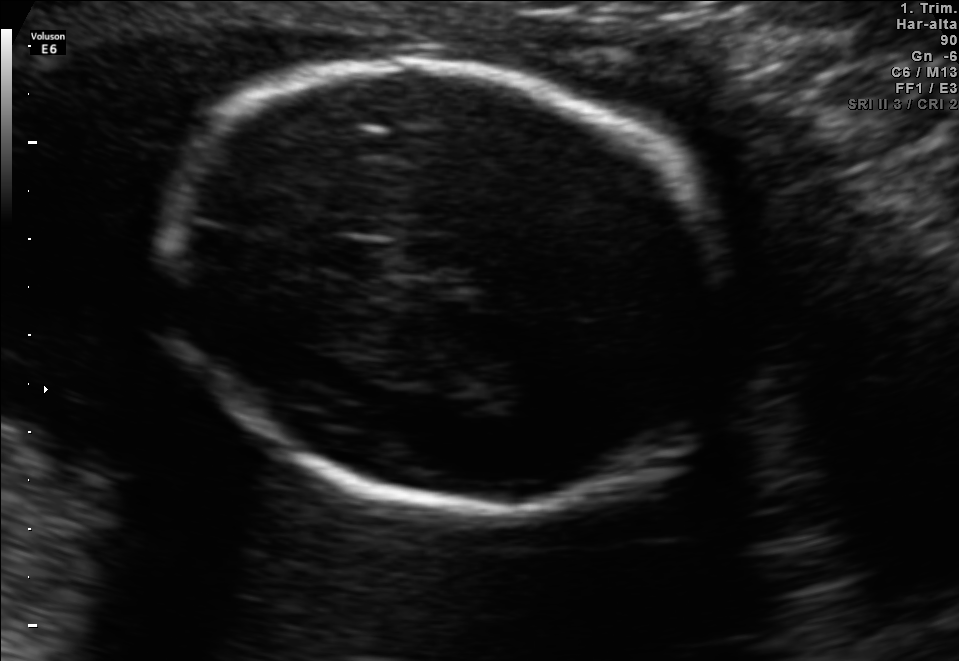
Fetal brain, trans-thalamic plane. Where is the cavum septum pellucidum?

CSP bounding box: [328,238,394,274]